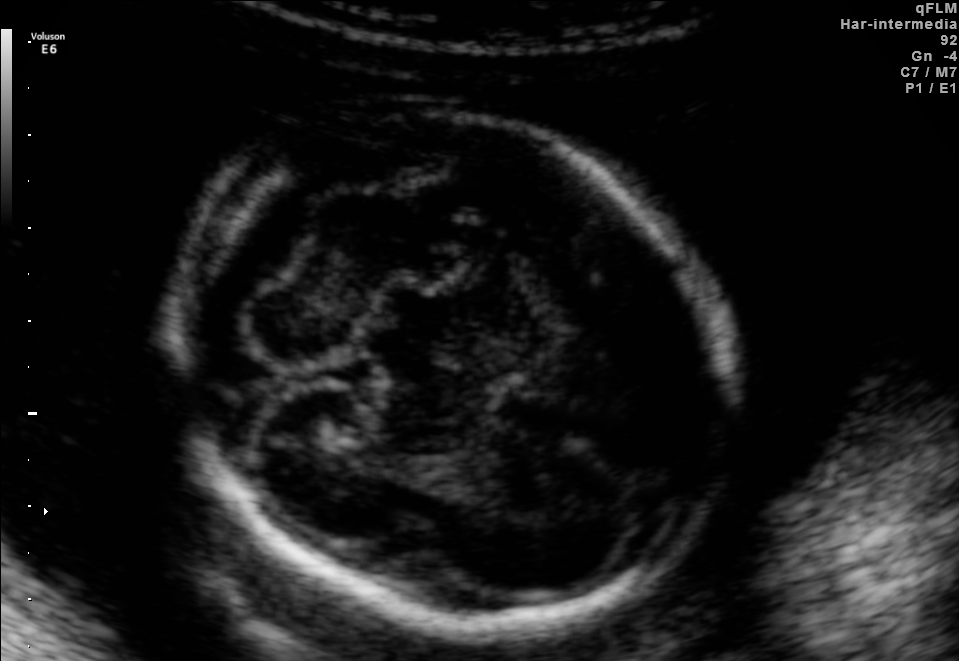
In this fetal brain, trans-cerebellum plane, give the bounding box of the fetal head.

[181,101,726,624]